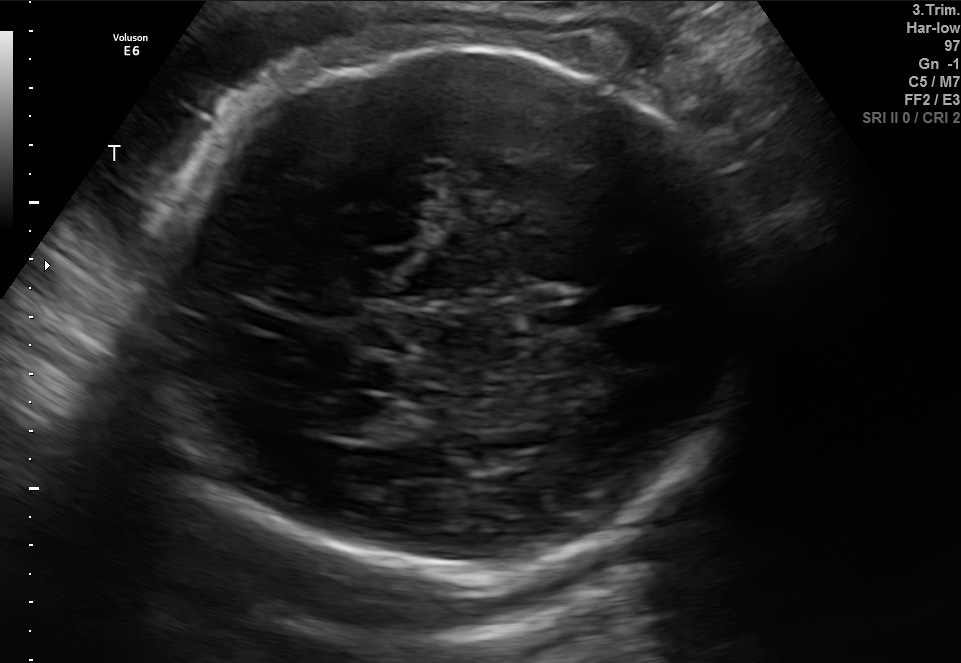
Fetal brain, trans-thalamic plane. Locate the fetal head and, if visible, the cavum septum pellucidum (CSP) and lateral ventricle (LV). Give bounding boxes as [x1,y1,x2,y2].

Head: [168,43,751,594]